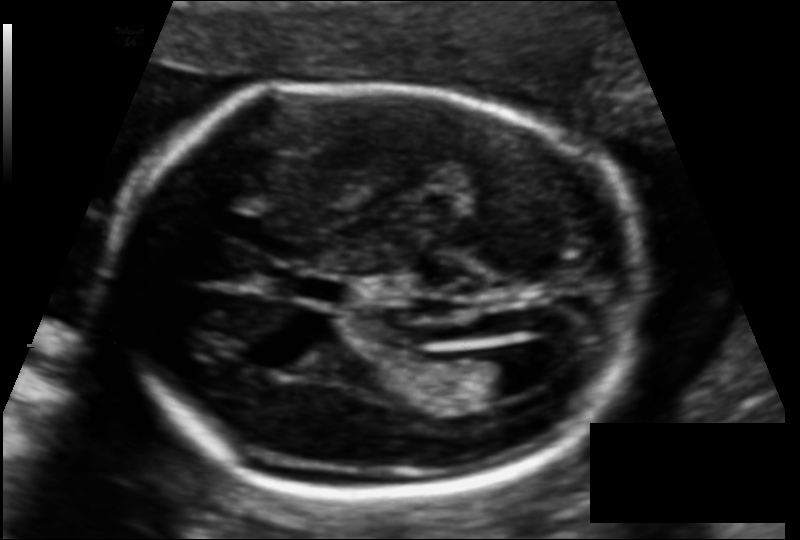
Fetal head ultrasound. Image width: 92.4 mm. Give [x1,y1,x2,y2] bounding boxes for each visible structure among: fetal head, CSP, LV.

Head: [105,87,647,493]
CSP: [284,270,347,307]
Lateral ventricle: [451,347,537,406]